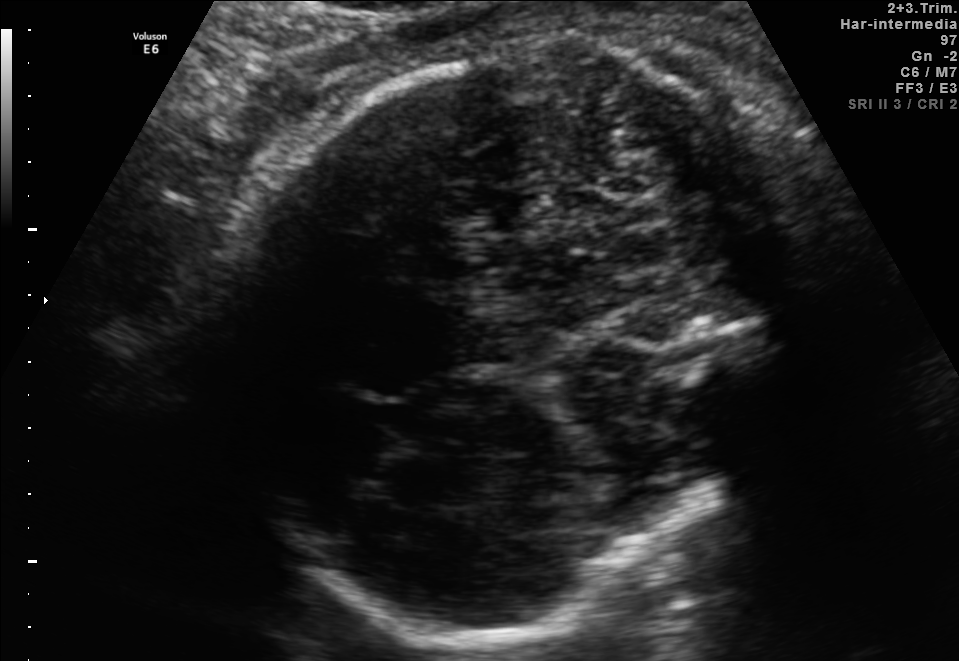
Classify this ultrasound image as one of these — fetal abdomen, fetal brain, fetal femur, fetal thorax, maternal cervix, or other. If it's fetal brain and one of the three standard brain planes (trans-thalamic, trans-cerebellum, trans-ventricular), name which.

Other